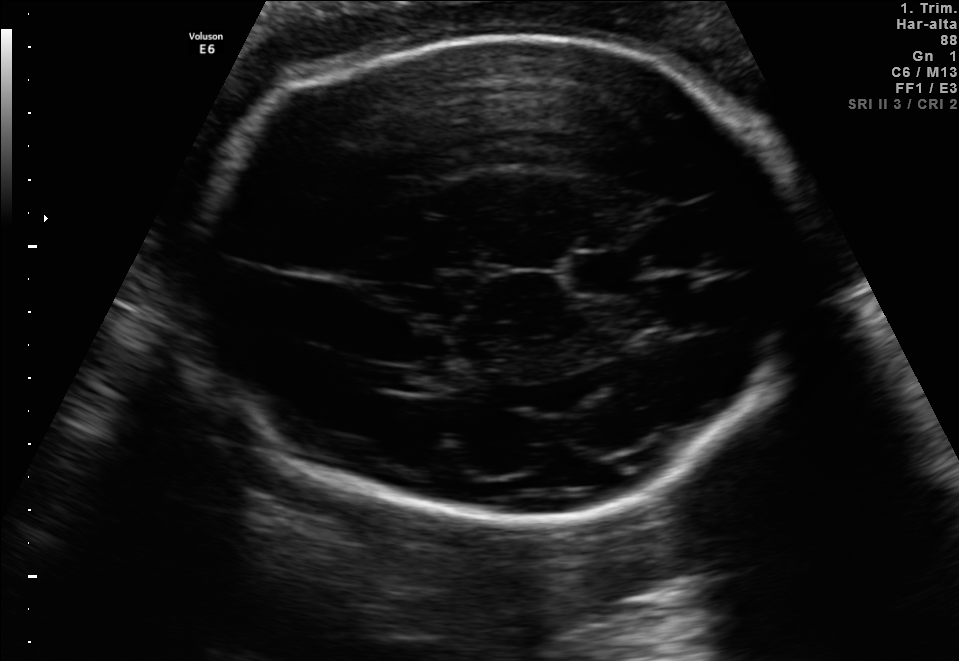
Fetal brain, trans-thalamic plane. Locate the lateral ventricle.

Lateral ventricle: [370,363,449,396]